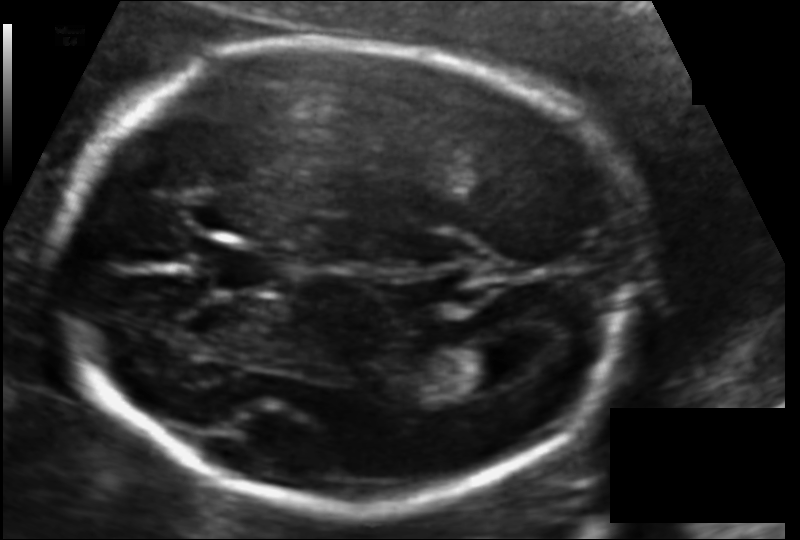
In this fetal head ultrasound, give the bounding box of the lateral ventricle. Image width: 92.7 mm.

[447,335,534,397]